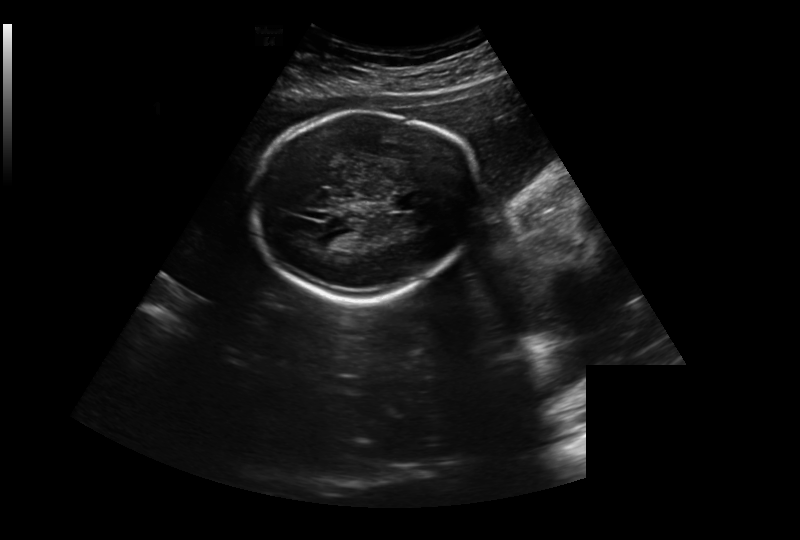
From this fetal ultrasound, estimate the head circumference (image width 260.8 mm).

Head circumference: 220.8 mm.